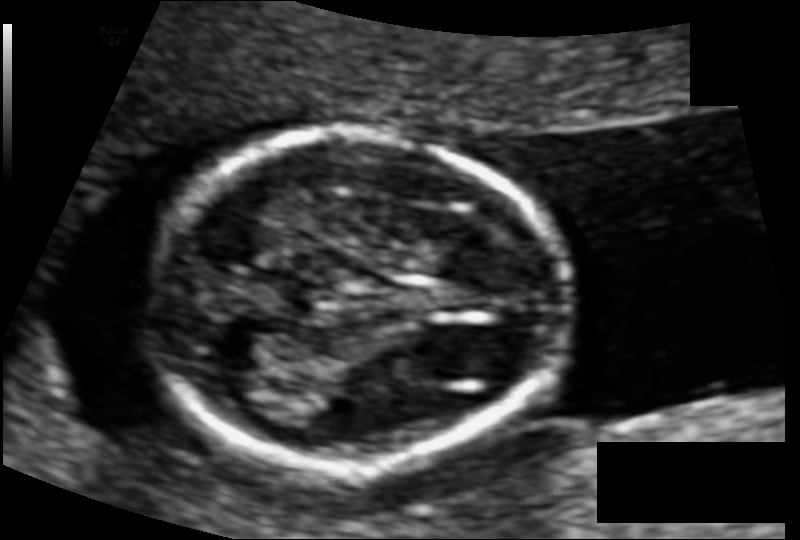
What is the fetal head circumference? Image width is 66.8 mm.

101.5 mm